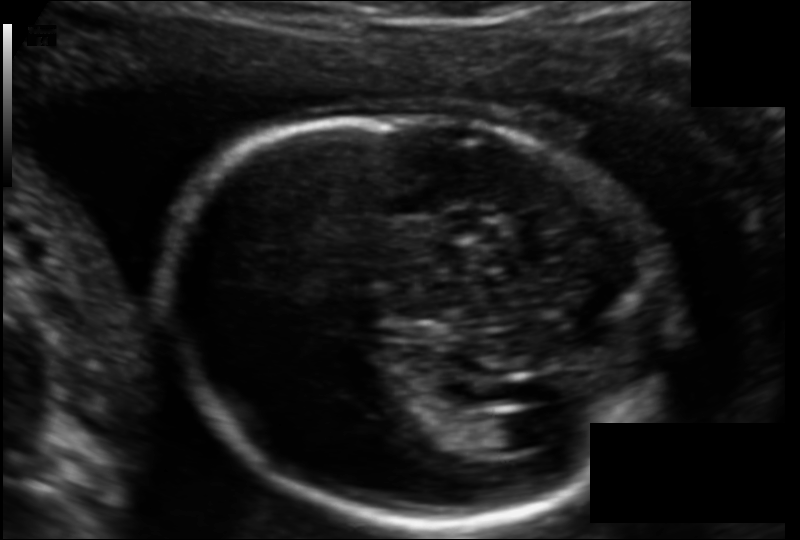
Estimate the fetal head circumference from this 2D ultrasound. Image width: 98.5 mm.

Head circumference: 180.8 mm.